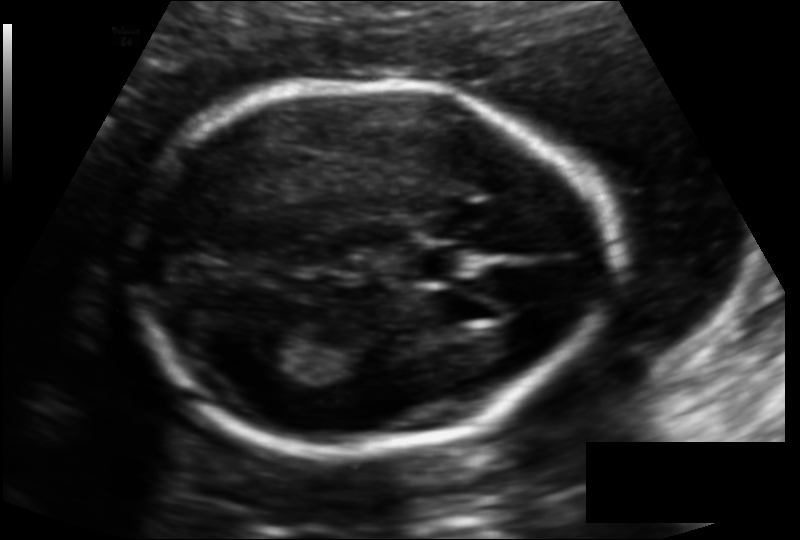
Estimate the fetal head circumference from this 2D ultrasound. Image width: 96.8 mm.

Head circumference: 171.3 mm.